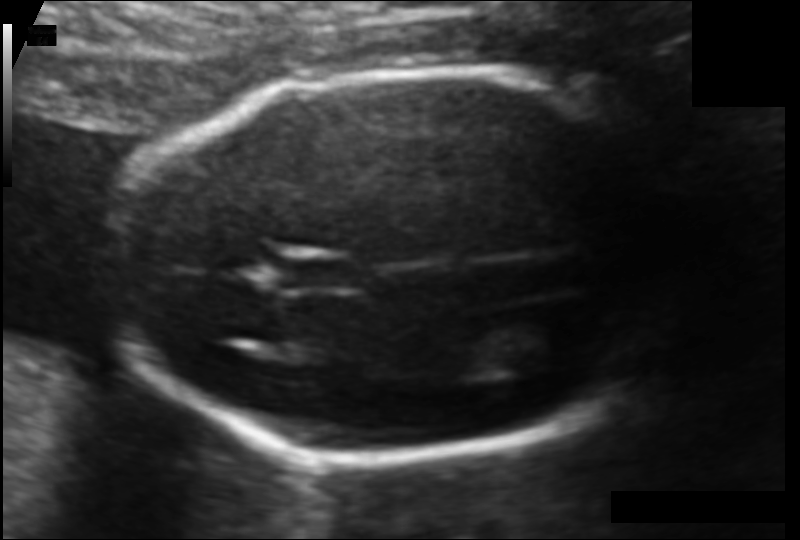
Estimate the fetal head circumference from this 2D ultrasound.

Head circumference: 159.6 mm (image width 82.3 mm).